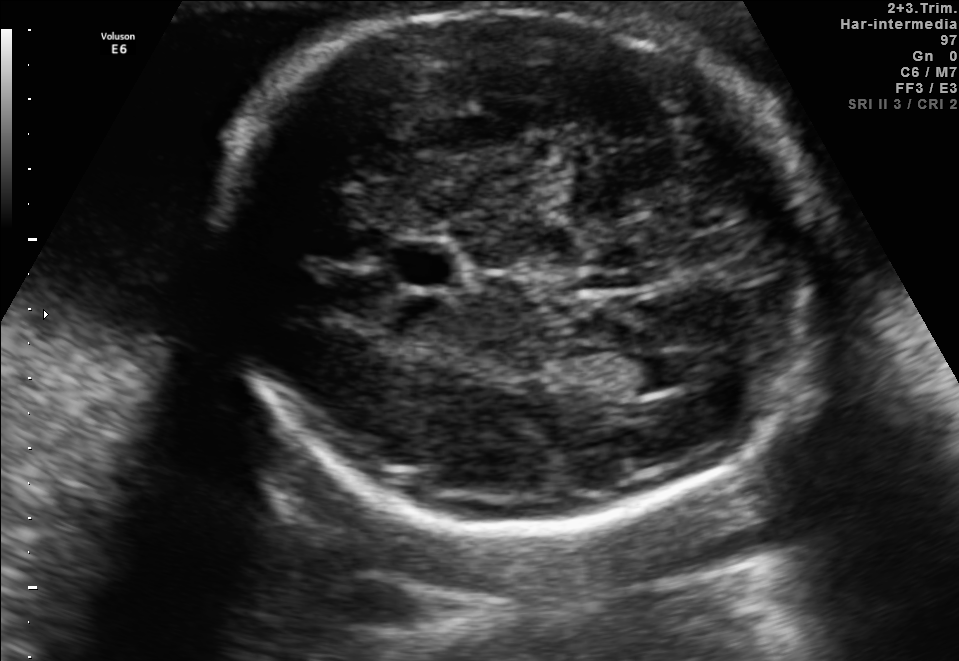
In this fetal brain, trans-ventricular plane, give the bounding box of the fetal head.

[184,2,853,539]